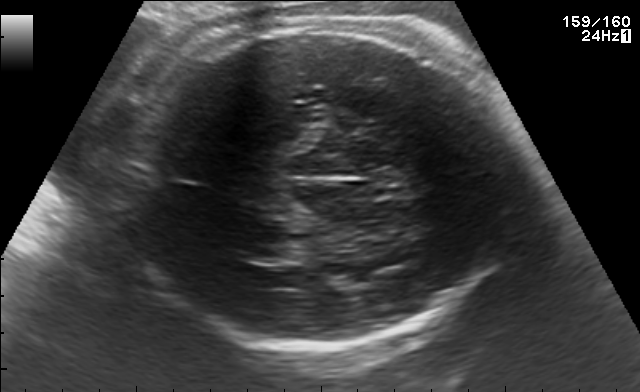
This is a 2D ultrasound frame. Does it show fetal abdomen, fetal brain, fetal femur, fetal thorax, maternal cervix, or other? If it's fetal brain and one of the three standard brain planes (trans-thalamic, trans-cerebellum, trans-ventricular), name which.

Fetal brain (trans-thalamic plane)